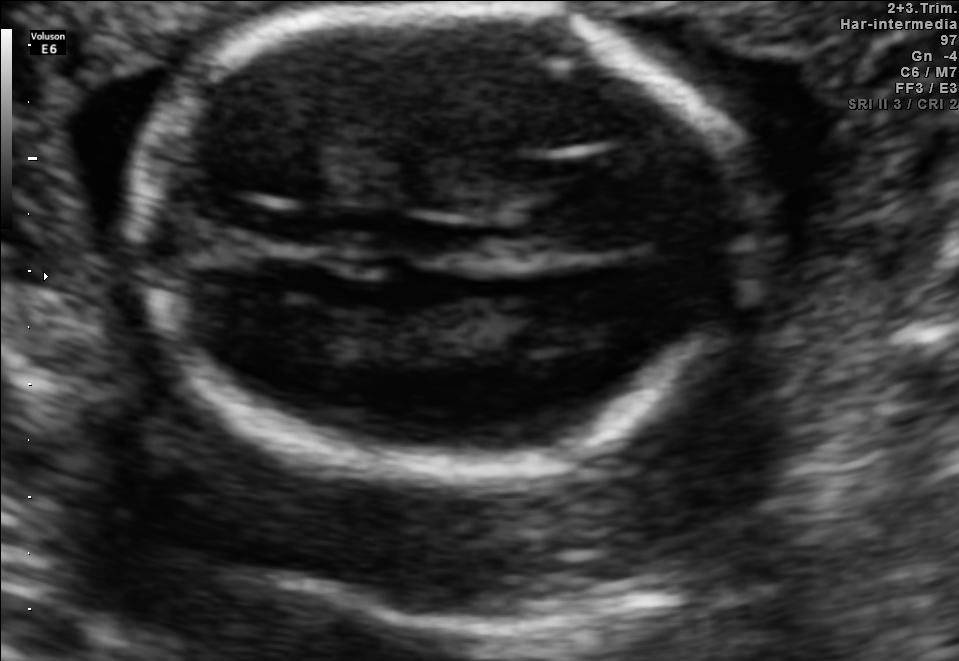
Fetal brain, trans-thalamic plane. Locate the fetal head and, if visible, the cavum septum pellucidum (CSP) and lateral ventricle (LV). Give bounding boxes as [x1,y1,x2,y2].

Head: [134,9,765,480]
CSP: [251,203,338,247]